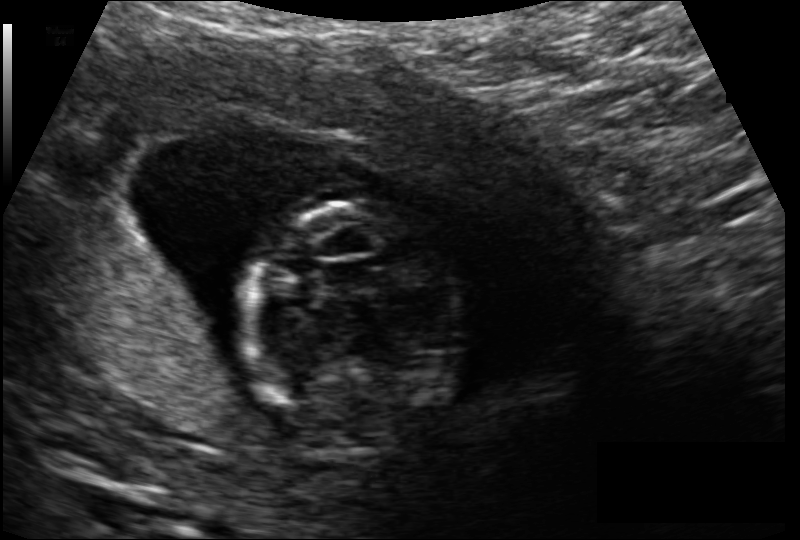
Fetal head ultrasound. Image width: 94.0 mm. Where is the fetal head?

Head bounding box: [241,199,467,455]